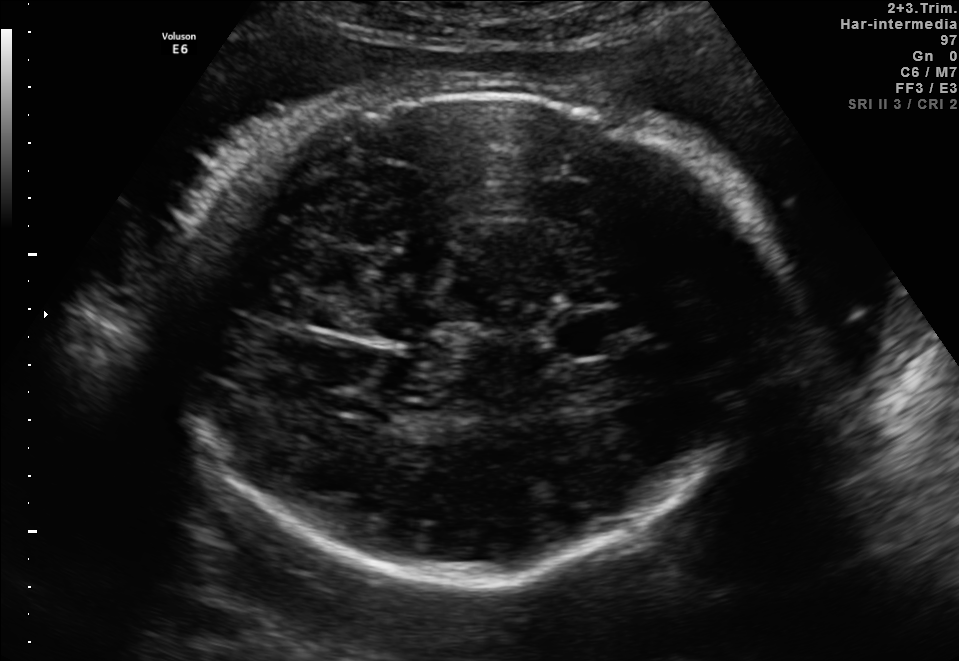
In this fetal brain, trans-thalamic plane, give the bounding box of the fetal head.

[157,90,776,583]